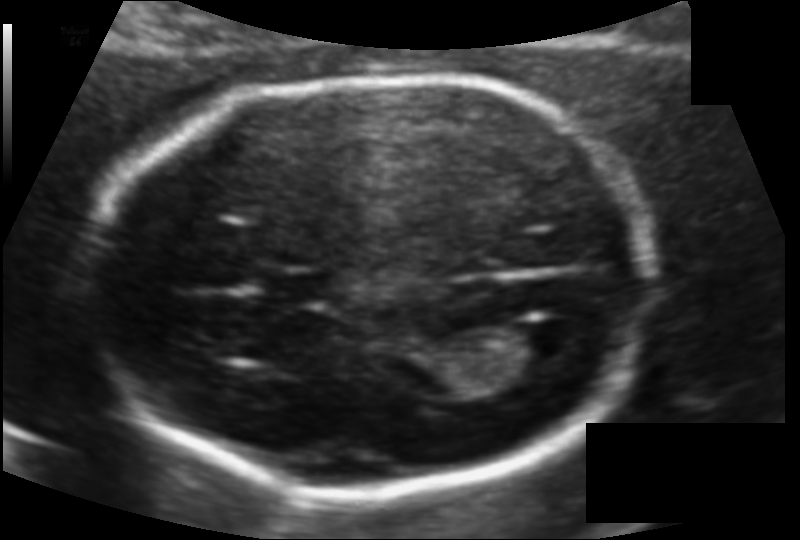
In this fetal head ultrasound, give the bounding box of the cavum septum pellucidum. Image width: 85.2 mm.

[264,271,330,305]